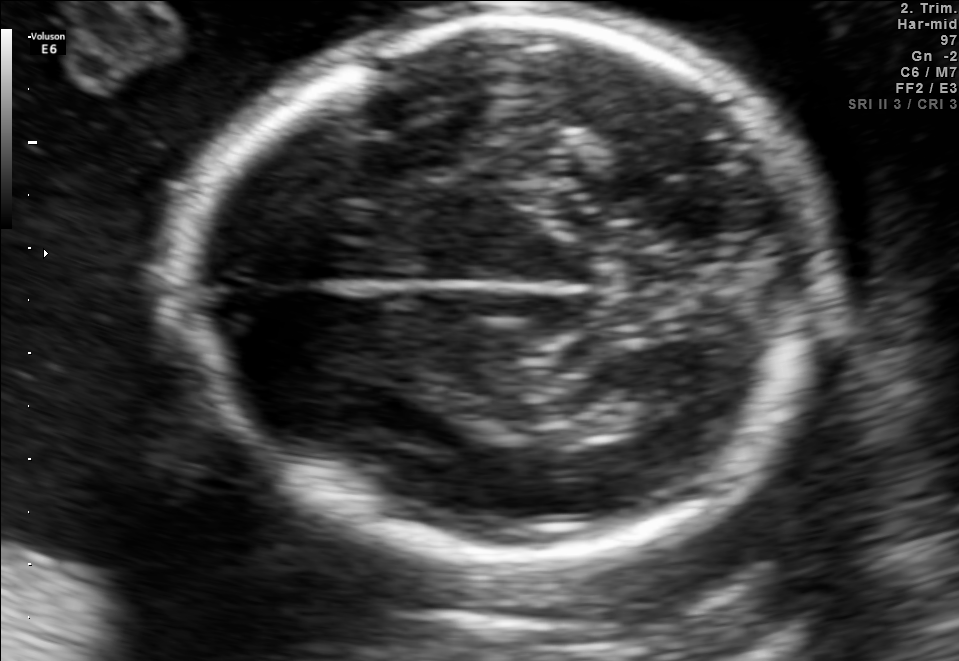
Fetal brain, trans-thalamic plane. Locate the fetal head.

Head: [177,17,836,568]